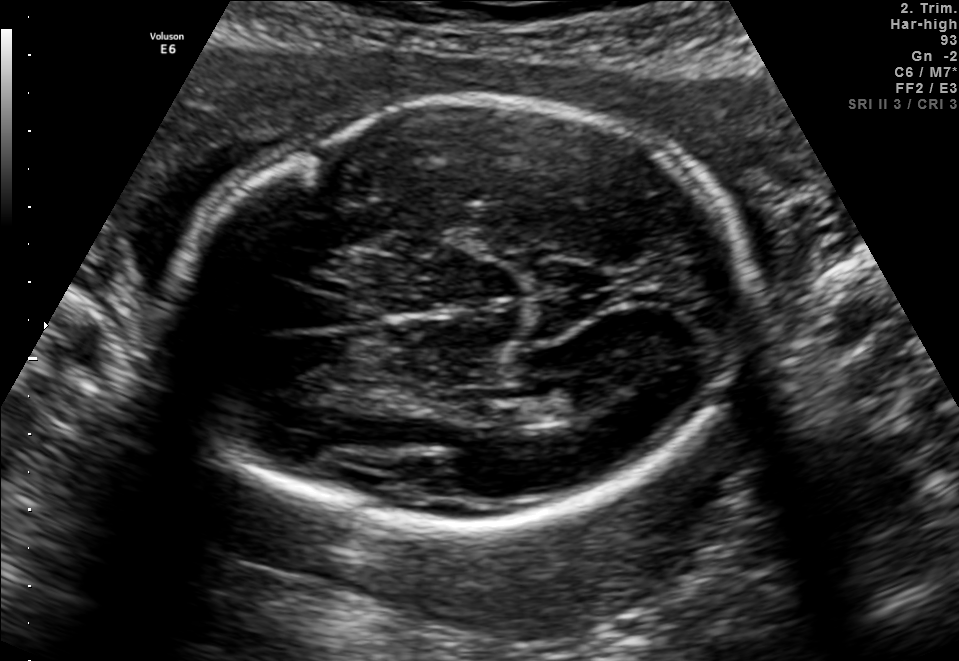
Fetal brain, trans-thalamic plane. Give [x1,y1,x2,y2] bounding boxes for each visible structure among: fetal head, CSP, LV.

Head: [180,102,753,519]
Lateral ventricle: [511,368,604,430]